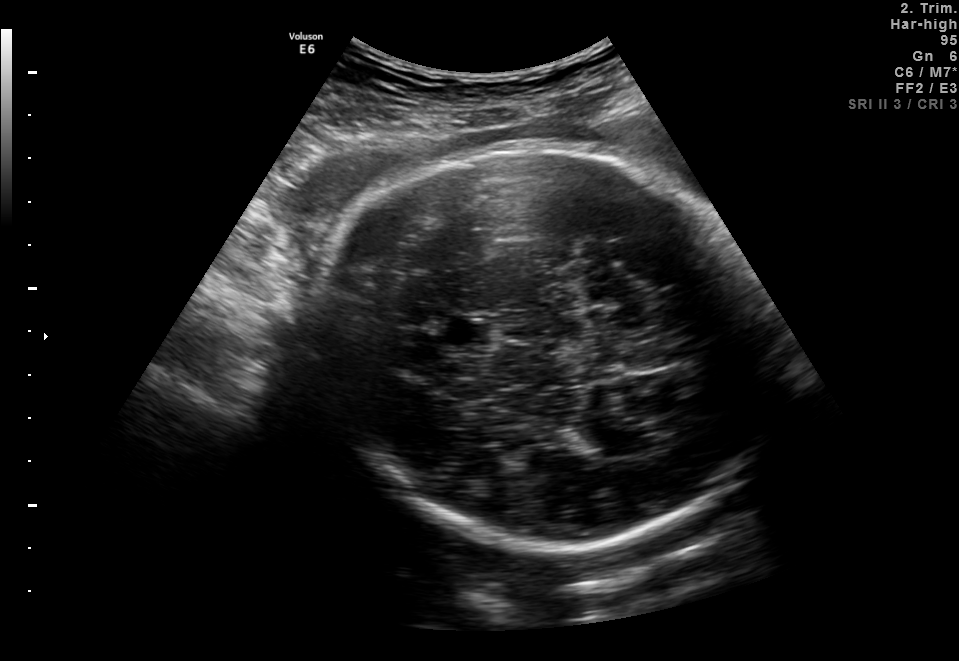
In this fetal brain, trans-thalamic plane, give the bounding box of the fetal head.

[313,139,764,556]